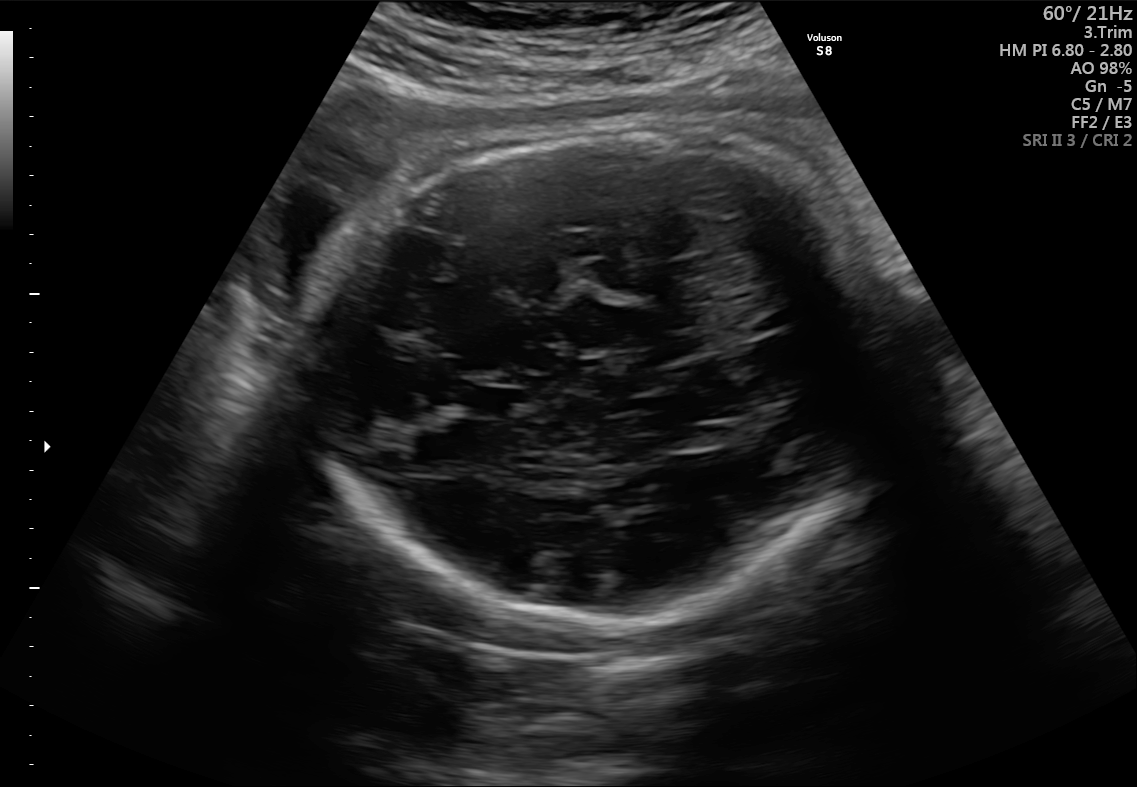
In this fetal brain, trans-thalamic plane, give the bounding box of the fetal head.

[313,131,890,623]